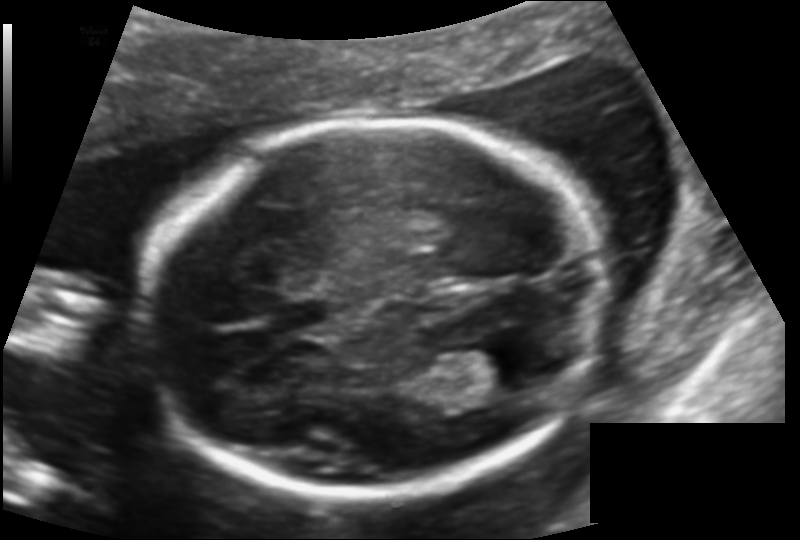
Measure the fetal head circumference shown in this ultrasound image. Image width: 105.2 mm.

Head circumference: 177.1 mm.